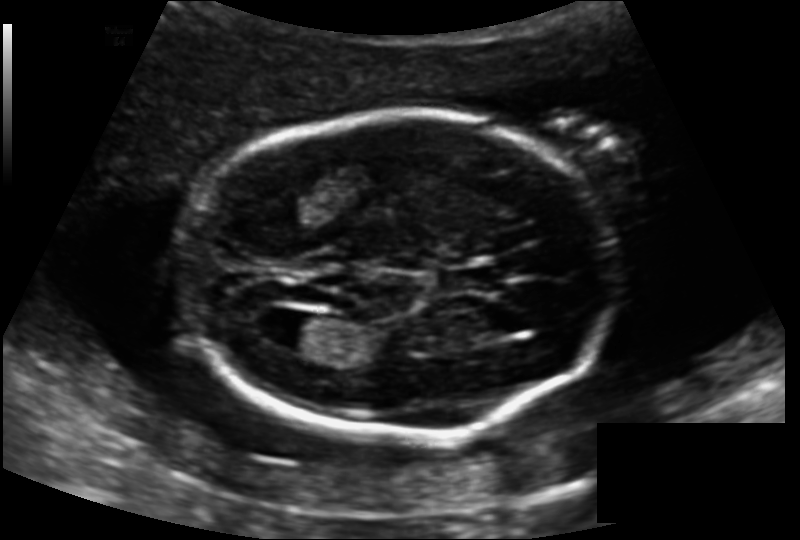
Estimate the fetal head circumference from this 2D ultrasound. Image width: 111.5 mm.

Head circumference: 173.2 mm.